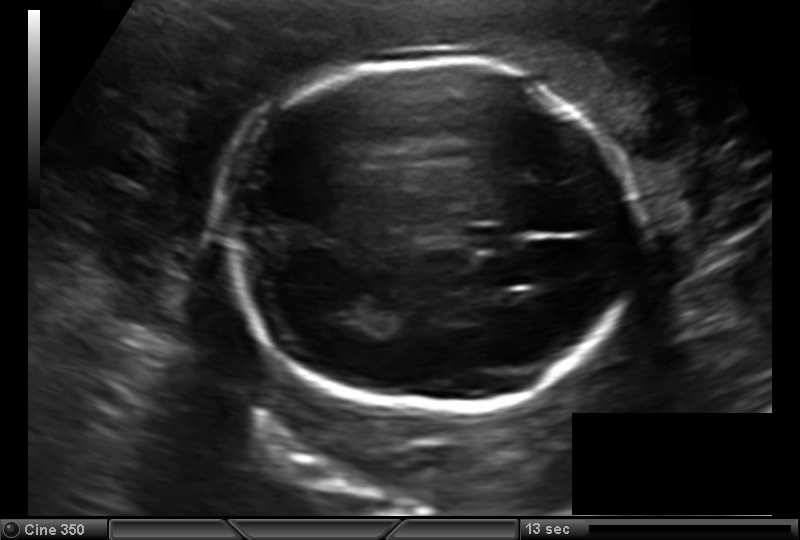
Fetal head ultrasound. Image width: 125.6 mm. Where is the cavum septum pellucidum?

CSP bounding box: [466,226,518,248]